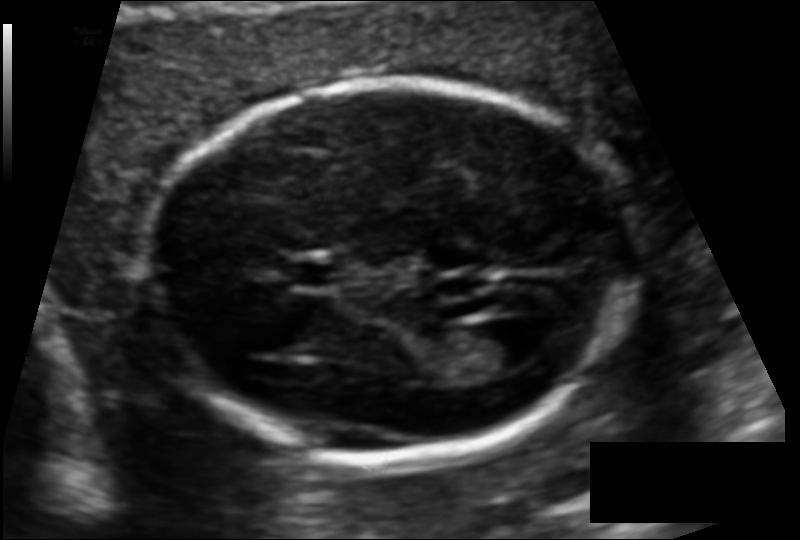
Fetal head ultrasound. Image width: 88.0 mm. Give [x1,y1,x2,y2] bounding boxes for each visible structure among: fetal head, CSP, LV.

Head: [147,79,633,457]
CSP: [287,263,343,286]
Lateral ventricle: [462,309,552,380]